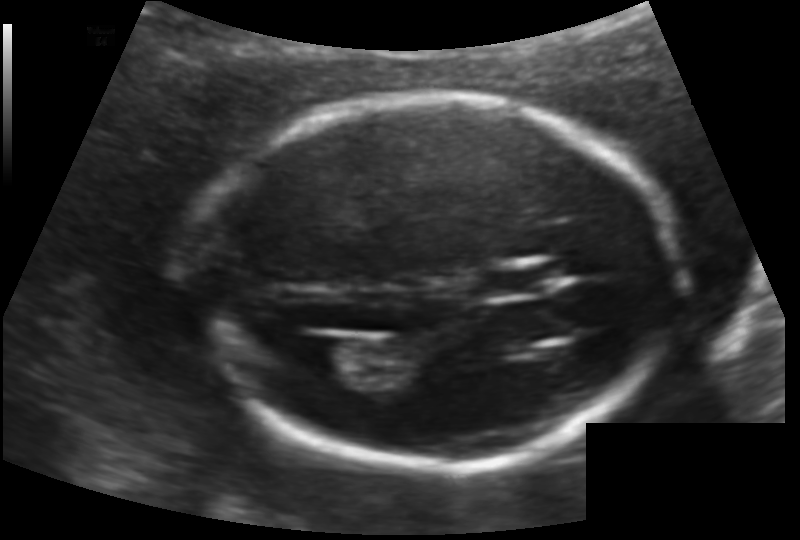
Estimate the fetal head circumference from this 2D ultrasound.

Head circumference: 169.8 mm (image width 99.5 mm).